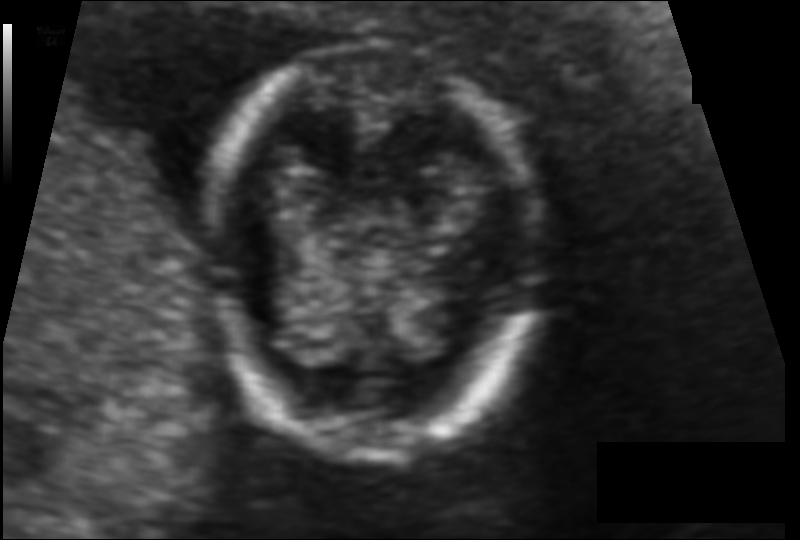
From this fetal ultrasound, estimate the head circumference (image width 63.9 mm).

Head circumference: 98.4 mm.